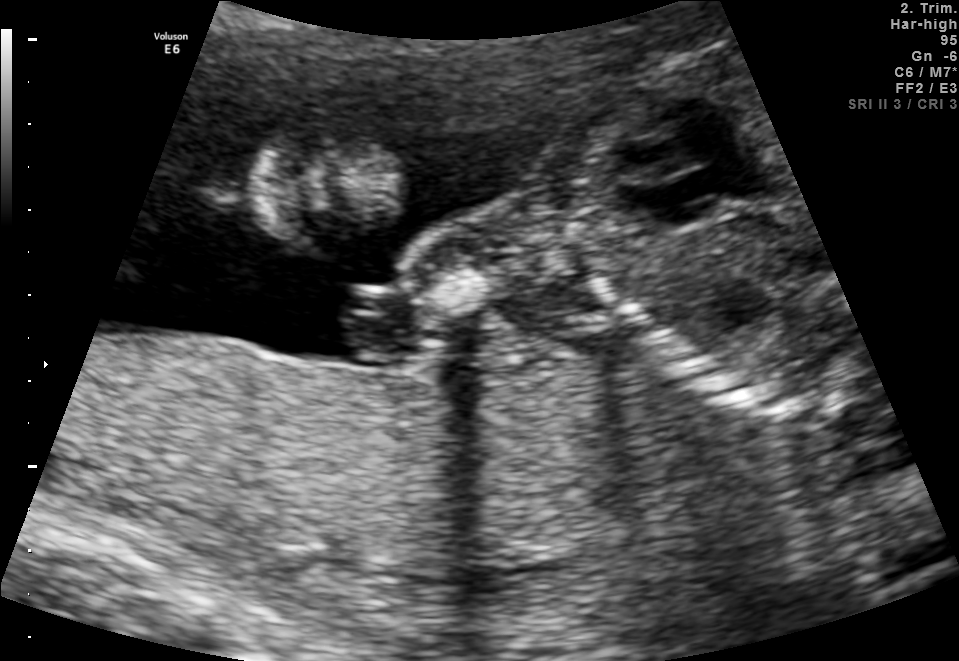
Which standard ultrasound plane is shown: fetal abdomen, fetal brain, fetal femur, fetal thorax, maternal cervix, or other? If it's fetal brain and one of the three standard brain planes (trans-thalamic, trans-cerebellum, trans-ventricular), name which.

Other